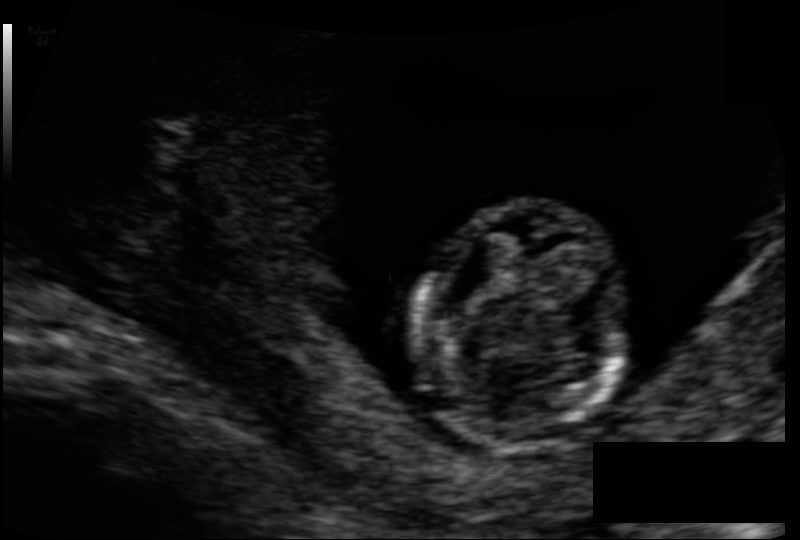
Fetal head ultrasound. Image width: 76.4 mm. Give [x1,y1,x2,y2] bounding boxes for each visible structure among: fetal head, CSP, LV.

Head: [416,204,626,444]